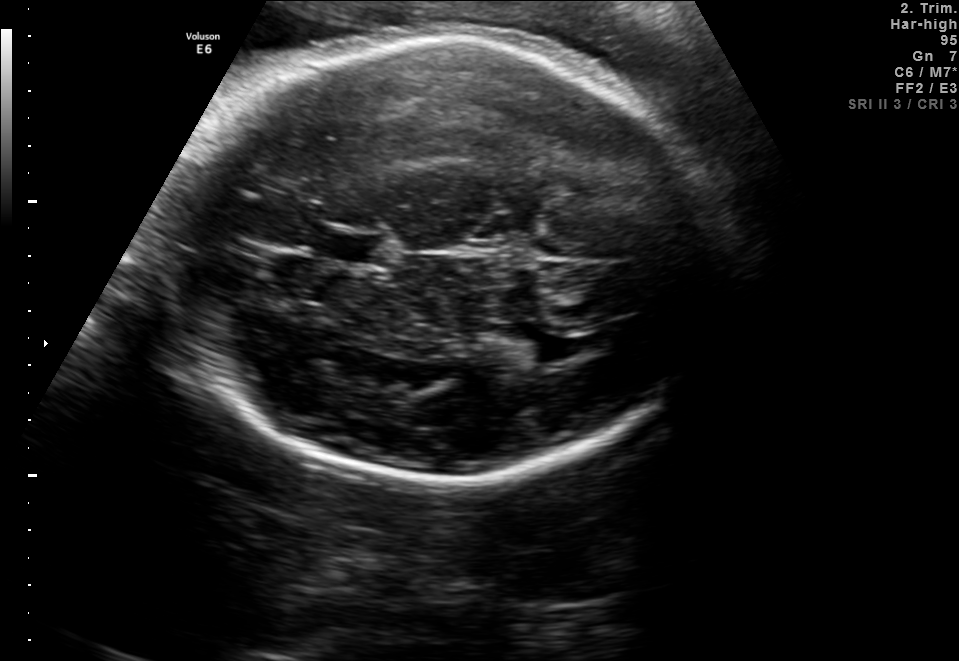
Fetal brain, trans-thalamic plane. Locate the fetal head and, if visible, the cavum septum pellucidum (CSP) and lateral ventricle (LV). Give bounding boxes as [x1,y1,x2,y2].

Head: [171,37,728,482]
CSP: [323,228,381,265]
Lateral ventricle: [496,330,561,365]